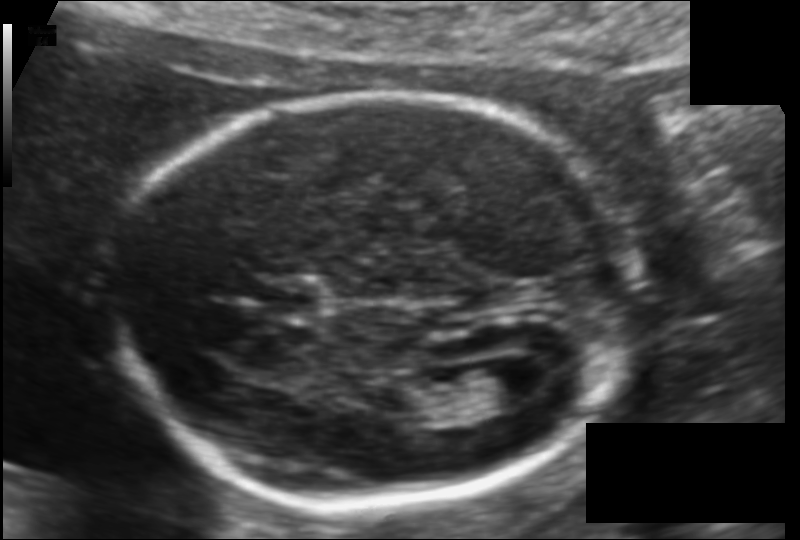
In this fetal head ultrasound, give bounding boxes for the head outline, cavum septum pellucidum (CSP), and lateral ventricle (LV), where visible. Image width: 92.0 mm.

Head: [118,95,636,504]
CSP: [258,283,320,315]
Lateral ventricle: [461,354,542,417]